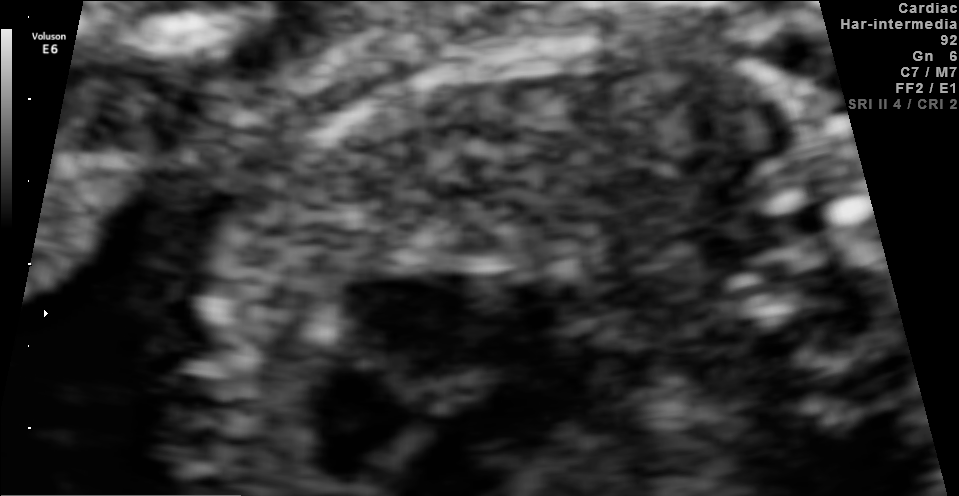
This is a 2D ultrasound frame. Does it show fetal abdomen, fetal brain, fetal femur, fetal thorax, maternal cervix, or other? If it's fetal brain and one of the three standard brain planes (trans-thalamic, trans-cerebellum, trans-ventricular), name which.

Fetal thorax